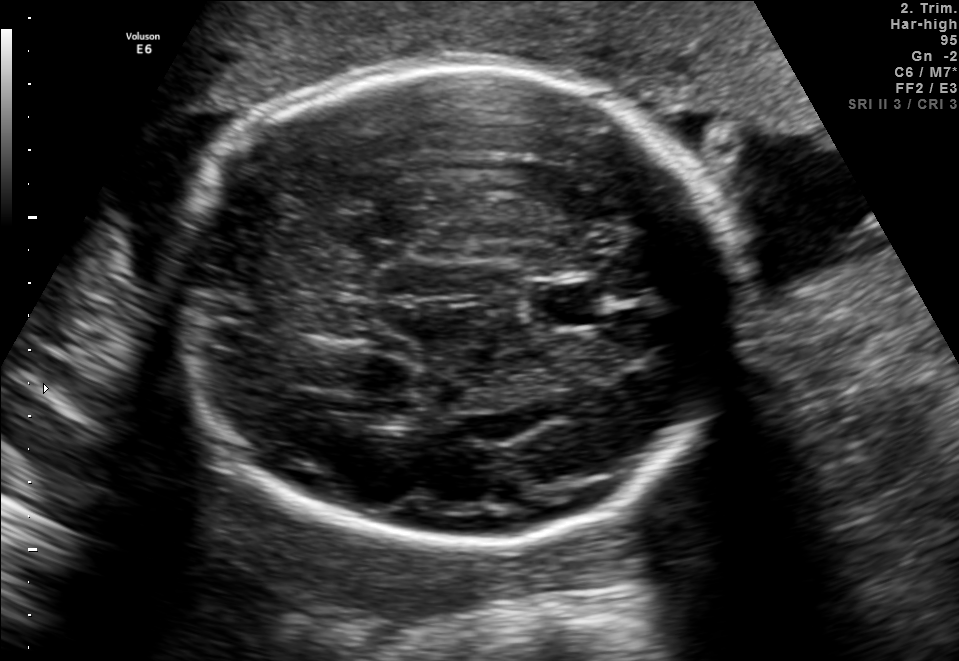
Fetal brain, trans-thalamic plane. Give [x1,y1,x2,y2] bounding boxes for each visible structure among: fetal head, CSP, LV.

Head: [174,64,731,547]
CSP: [533,281,603,330]
Lateral ventricle: [351,397,422,428]